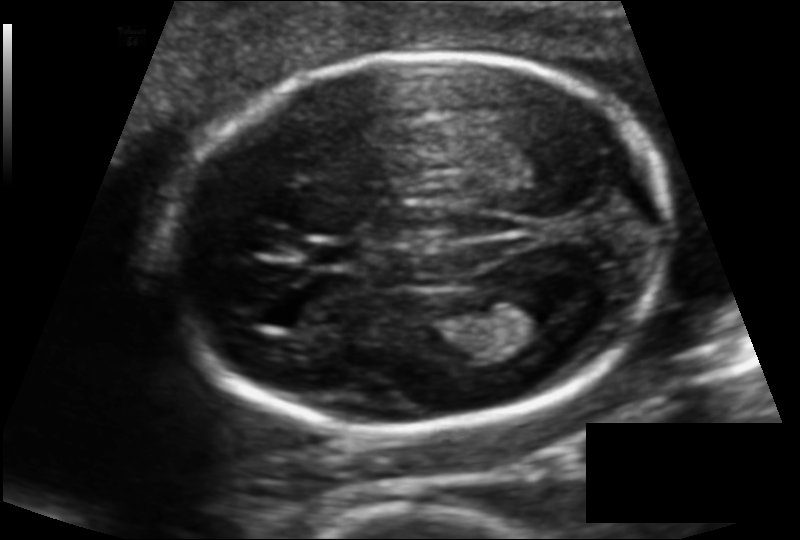
In this fetal head ultrasound, give the bounding box of the cavum septum pellucidum. Image width: 95.8 mm.

[307,242,360,268]